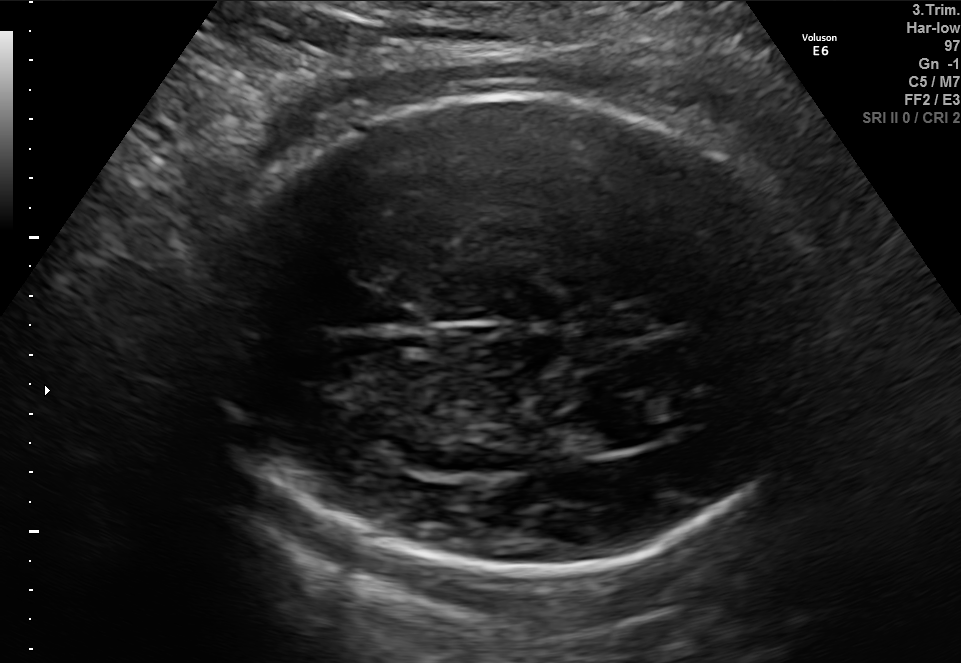
In this fetal brain, trans-thalamic plane, give the bounding box of the fetal head.

[203,95,832,576]